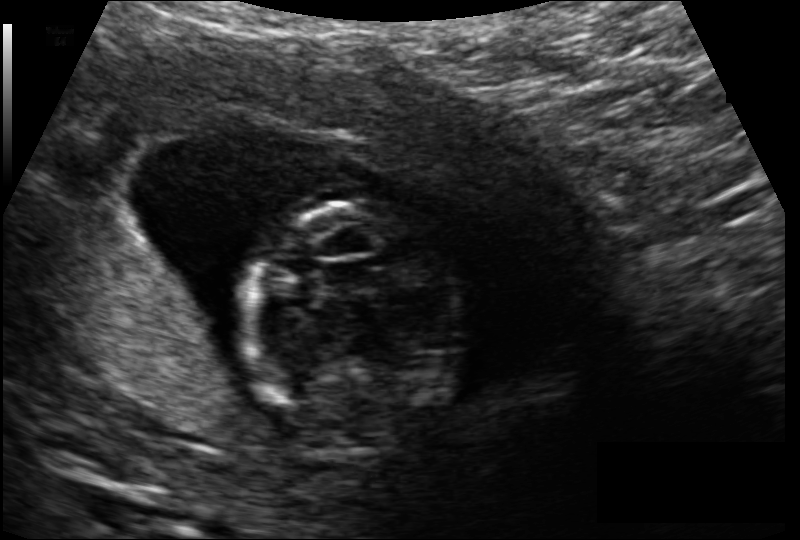
What is the fetal head circumference? Image width is 94.0 mm.

95.7 mm